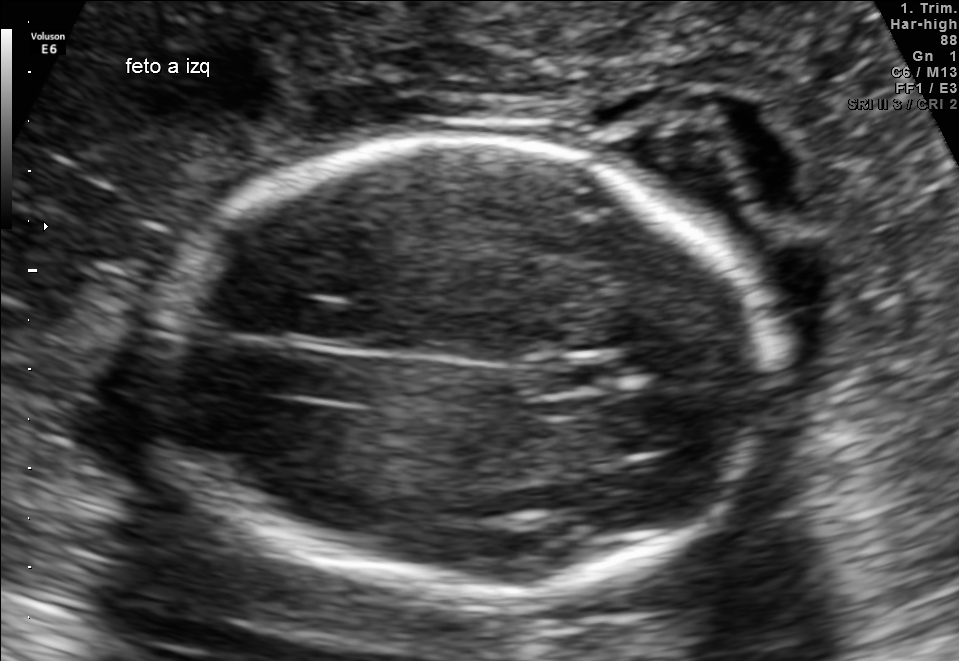
Fetal brain, trans-thalamic plane. Where is the fetal head?

Head bounding box: [151,140,776,593]